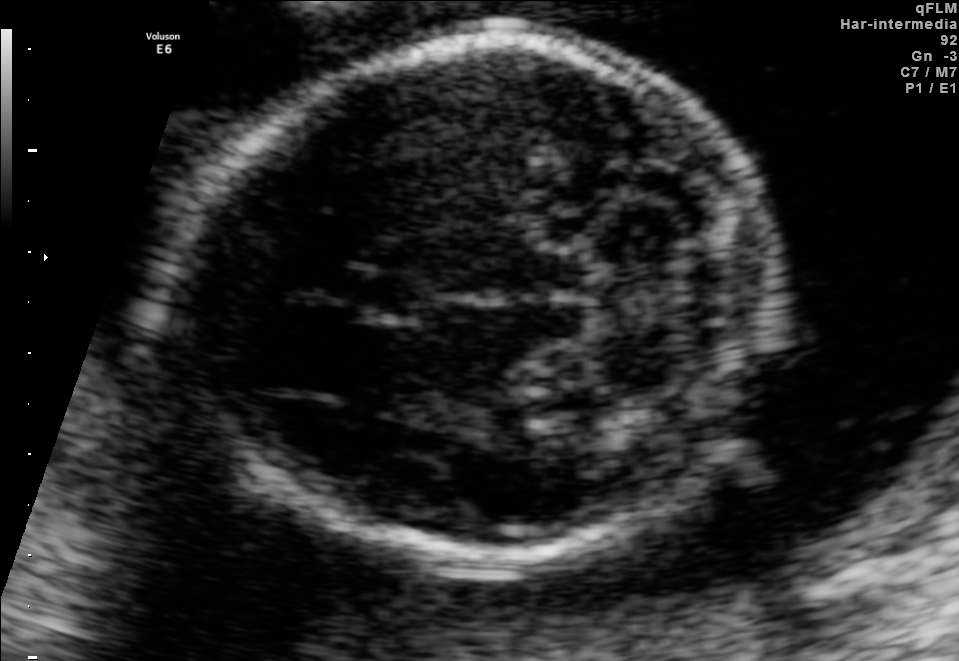
Fetal brain, trans-cerebellum plane. Locate the fetal head.

Head: [190,41,763,564]